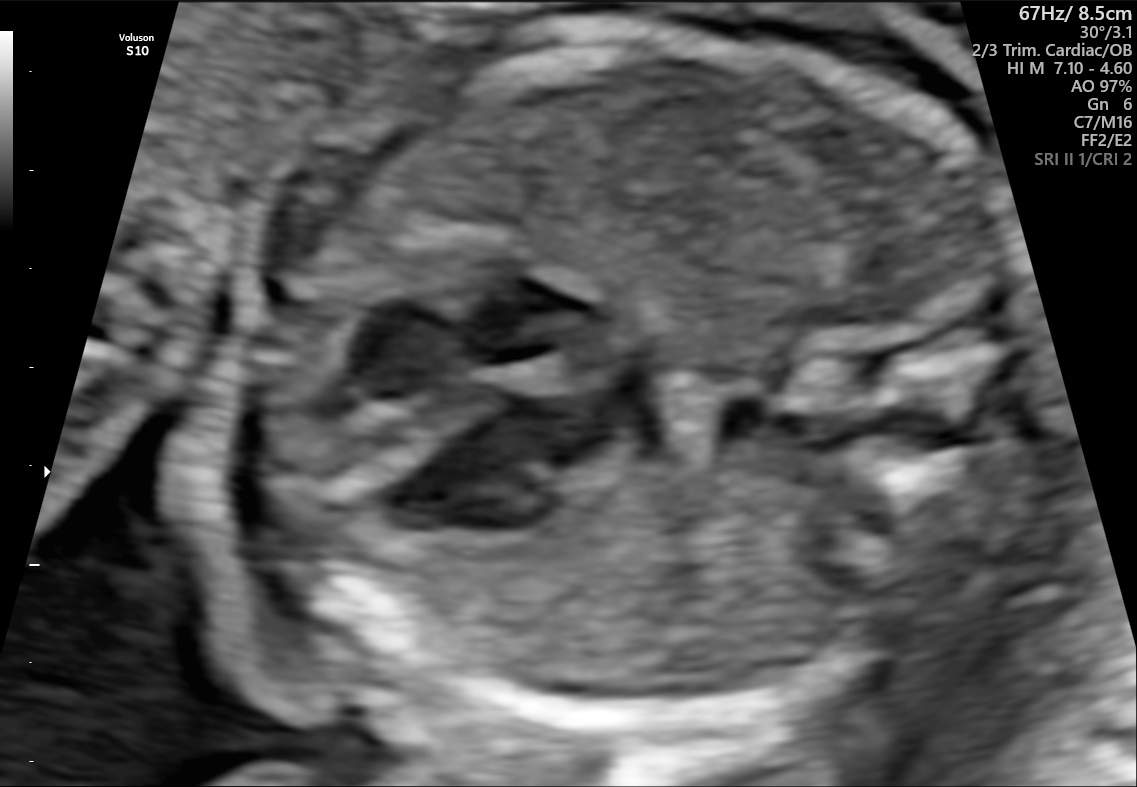
Which standard ultrasound plane is shown: fetal abdomen, fetal brain, fetal femur, fetal thorax, maternal cervix, or other? If it's fetal brain and one of the three standard brain planes (trans-thalamic, trans-cerebellum, trans-ventricular), name which.

Fetal thorax